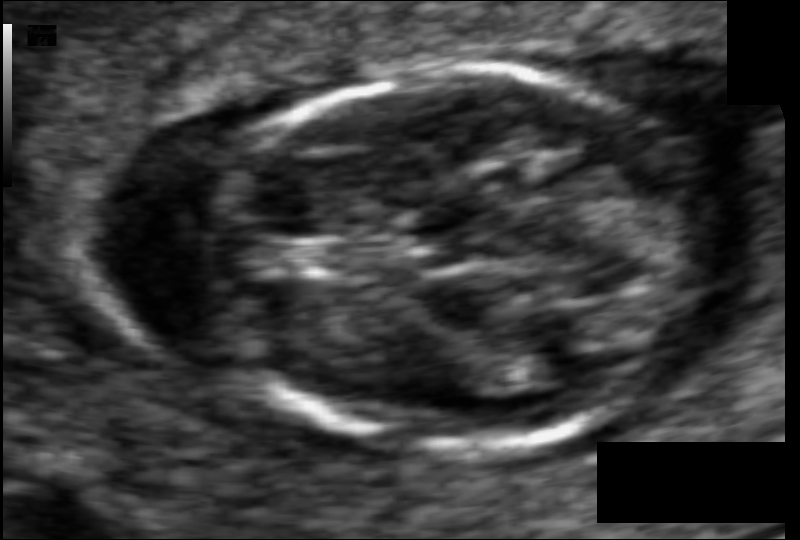
What is the fetal head circumference? Image width is 46.1 mm.

82.5 mm